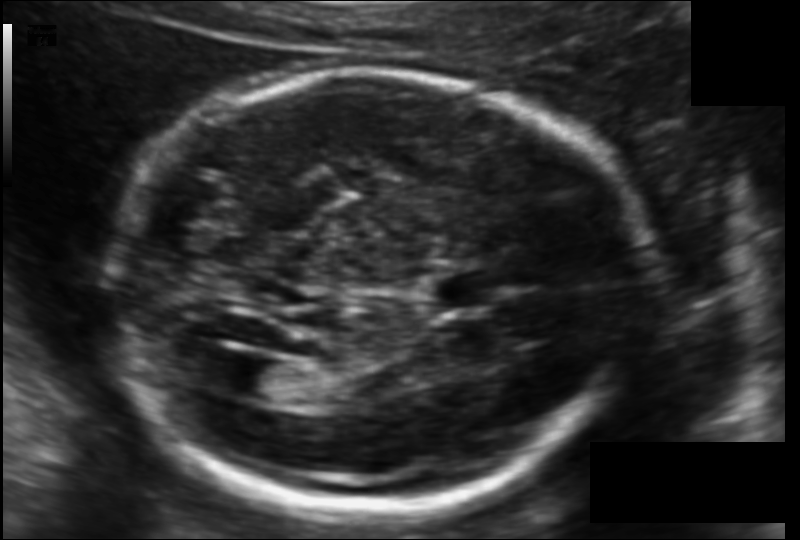
From this fetal ultrasound, estimate the head circumference (image width 95.3 mm).

Head circumference: 188.6 mm.